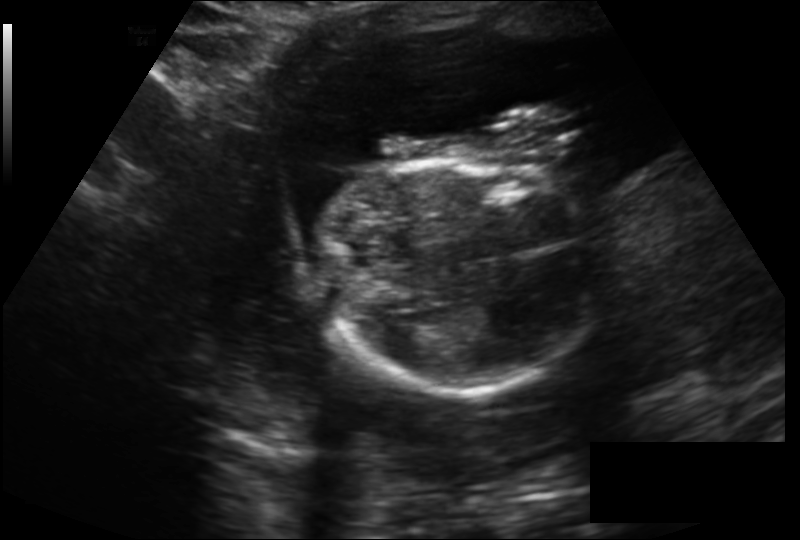
In this fetal head ultrasound, give the bounding box of the fetal head. Image width: 155.8 mm.

[320,158,596,395]